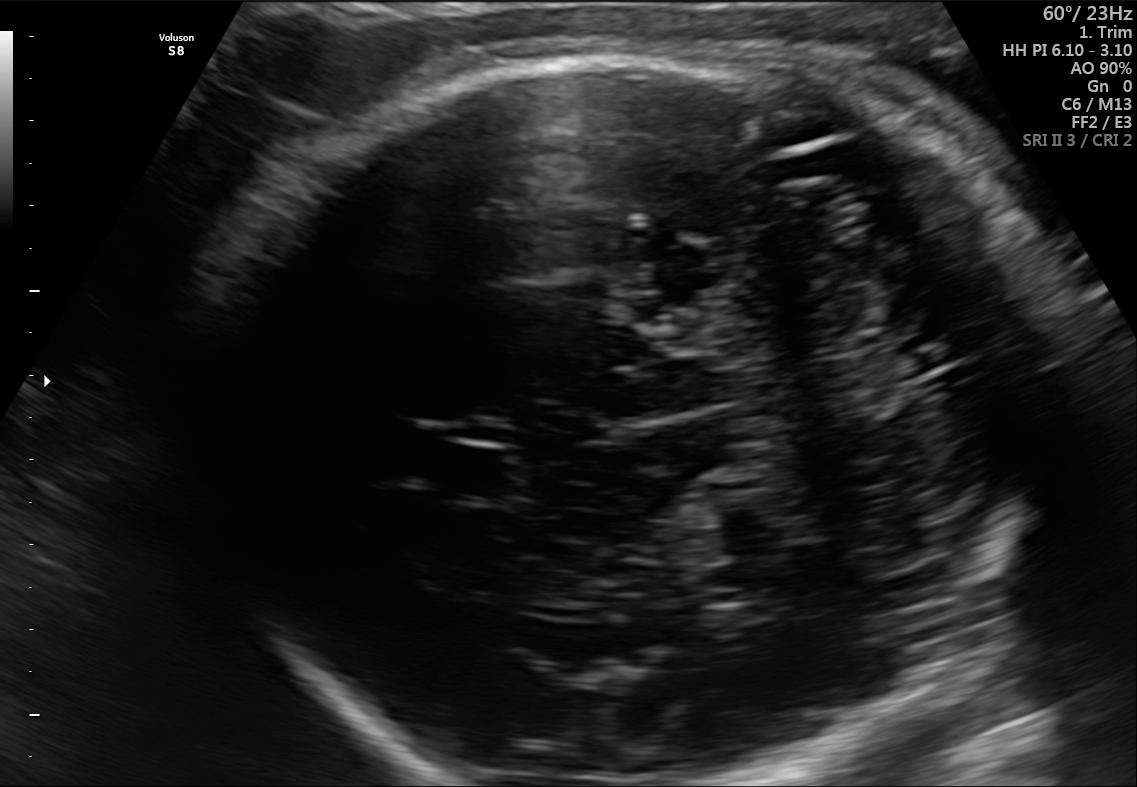
In this fetal brain, trans-cerebellum plane, give bounding boxes for the head outline, cavum septum pellucidum (CSP), and lateral ventricle (LV), where visible.

Head: [203,50,1055,785]
CSP: [418,432,531,512]